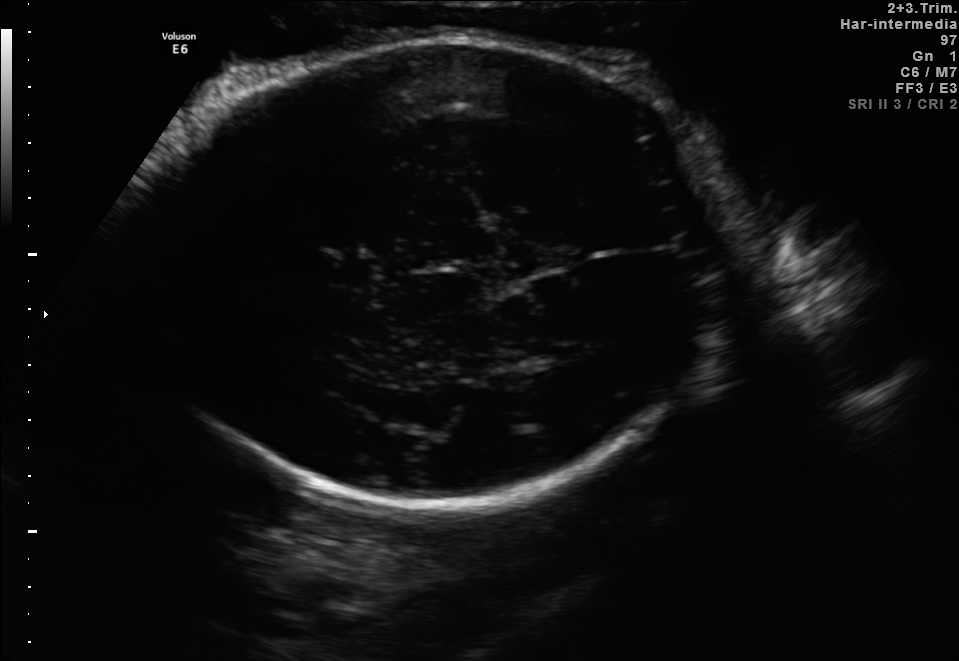
In this fetal brain, trans-thalamic plane, give the bounding box of the fetal head.

[137,34,726,509]